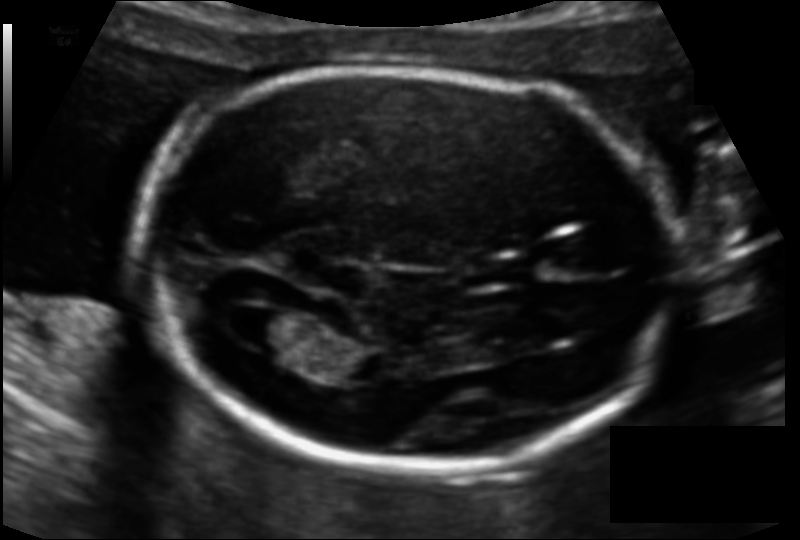
Measure the fetal head circumference shown in this ultrasound image. Image width: 89.1 mm.

Head circumference: 168.7 mm.